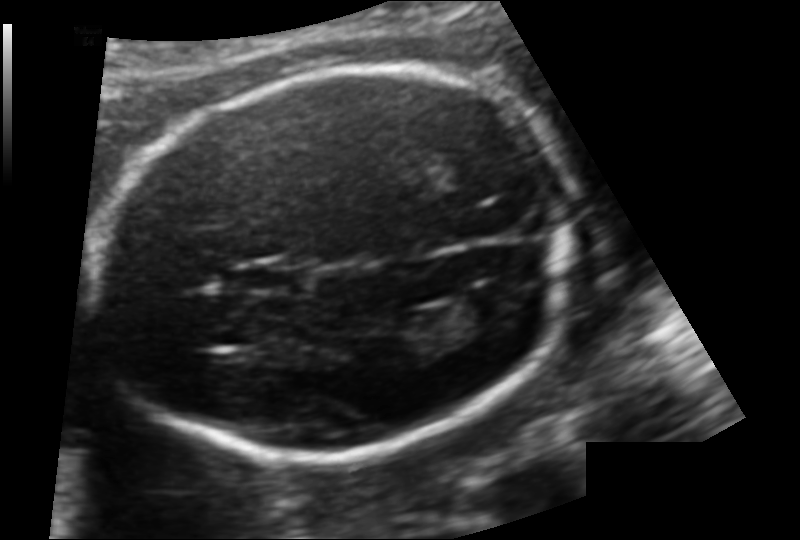
Fetal head ultrasound. Image width: 98.8 mm. Where is the fetal head?

Head bounding box: [95,69,570,466]